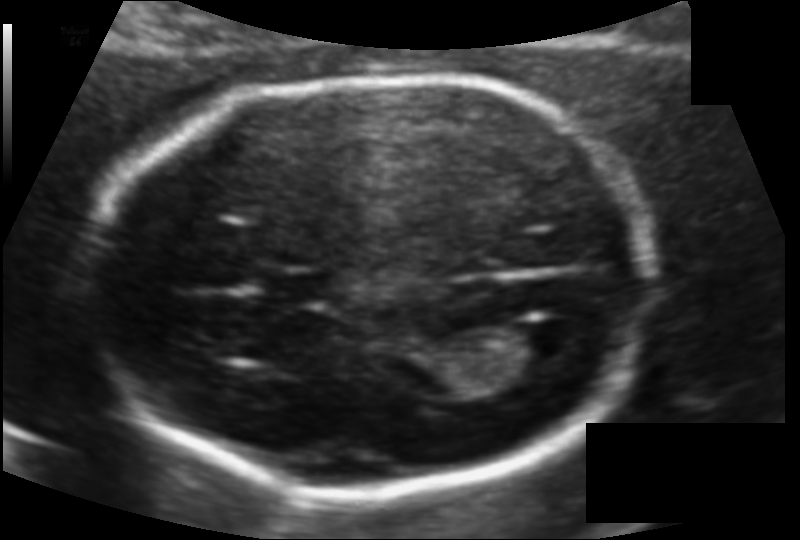
Fetal head ultrasound. Image width: 85.2 mm. Locate the fetal head.

Head: [92,77,645,489]